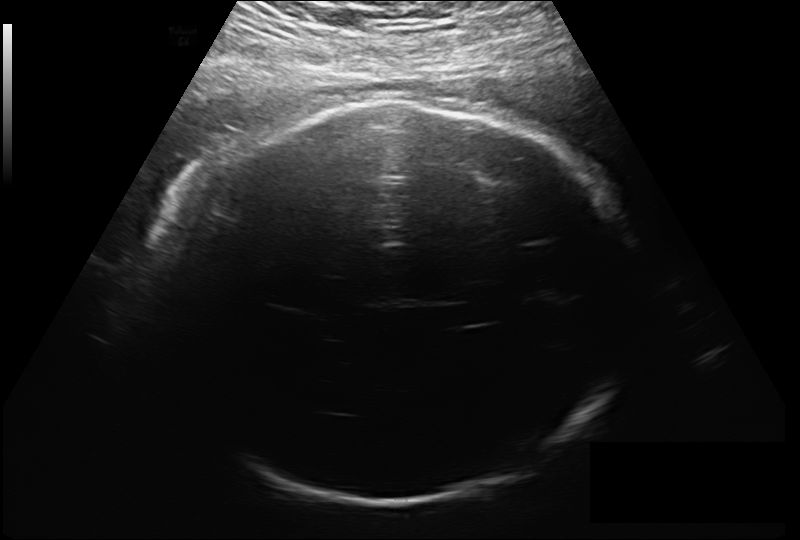
Fetal head ultrasound. Image width: 170.5 mm. Give [x1,y1,x2,y2] bounding boxes for each visible structure among: fetal head, CSP, LV.

Head: [164,100,629,506]